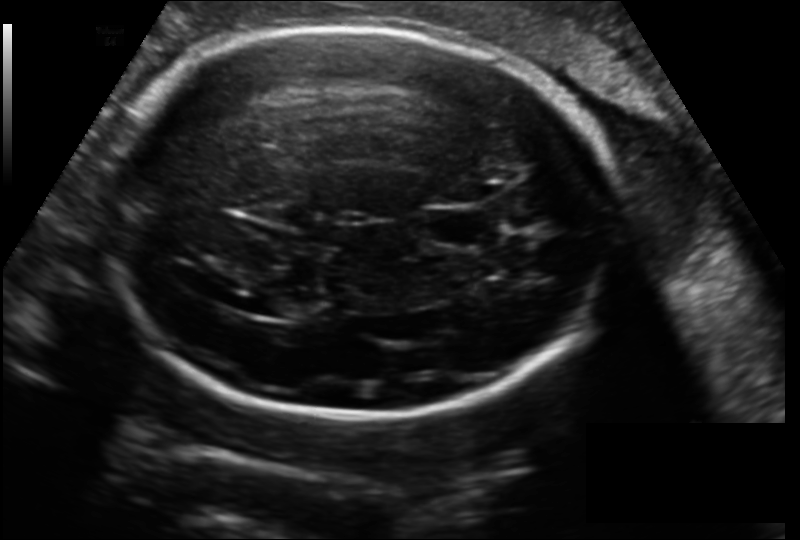
Estimate the fetal head circumference from this 2D ultrasound. Image width: 142.1 mm.

Head circumference: 259.5 mm.